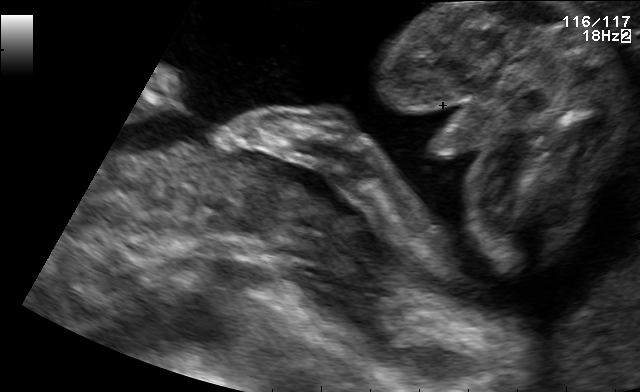
Classify this ultrasound image as one of these — fetal abdomen, fetal brain, fetal femur, fetal thorax, maternal cervix, or other. If it's fetal brain and one of the three standard brain planes (trans-thalamic, trans-cerebellum, trans-ventricular), name which.

Other